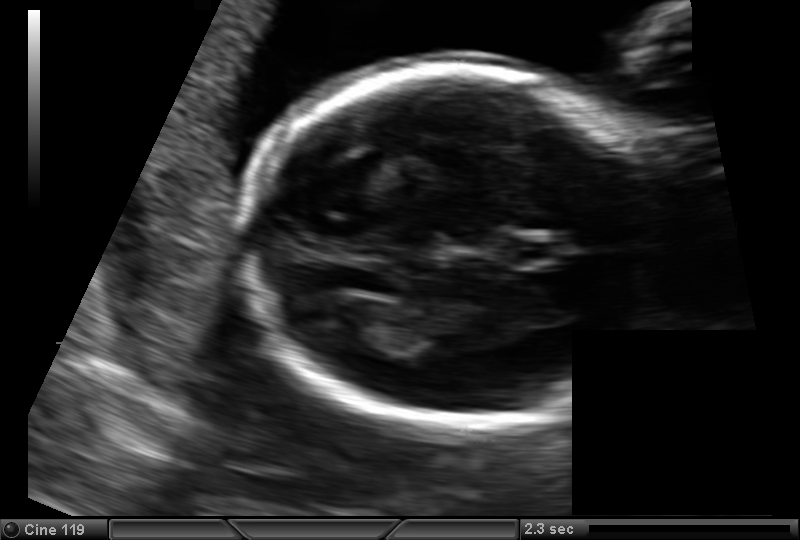
In this fetal head ultrasound, give the bounding box of the cavum septum pellucidum. Image width: 103.2 mm.

[507,234,562,269]